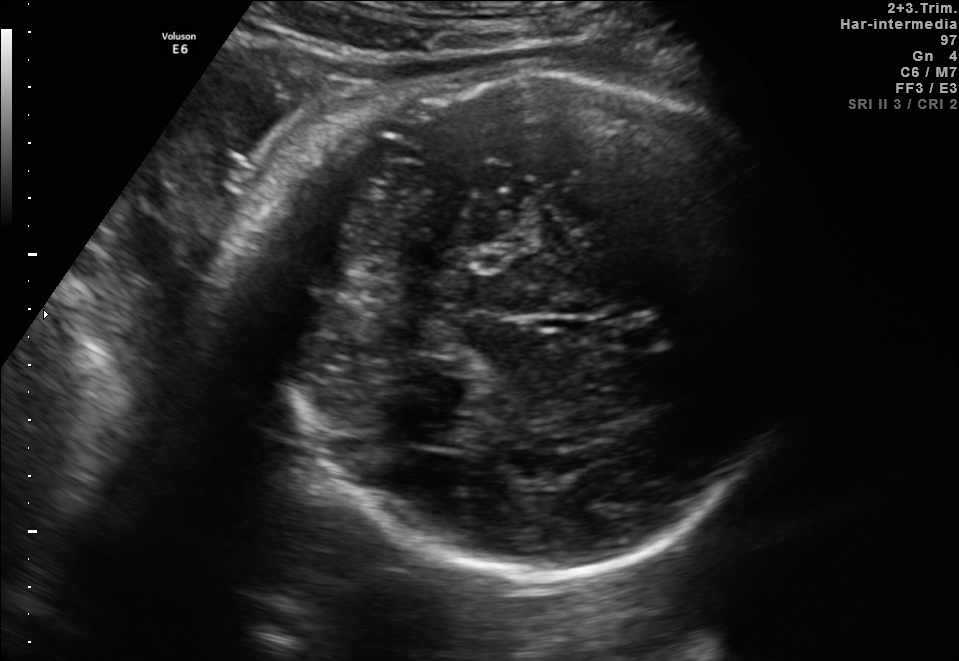
In this fetal brain, trans-cerebellum plane, give the bounding box of the cavum septum pellucidum.

[602,313,667,356]